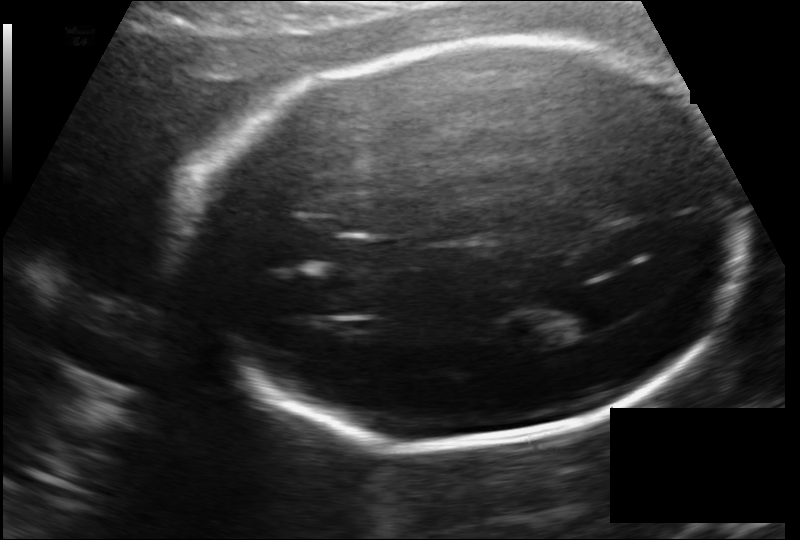
Estimate the fetal head circumference from this 2D ultrasound.

Head circumference: 225.8 mm (image width 112.6 mm).